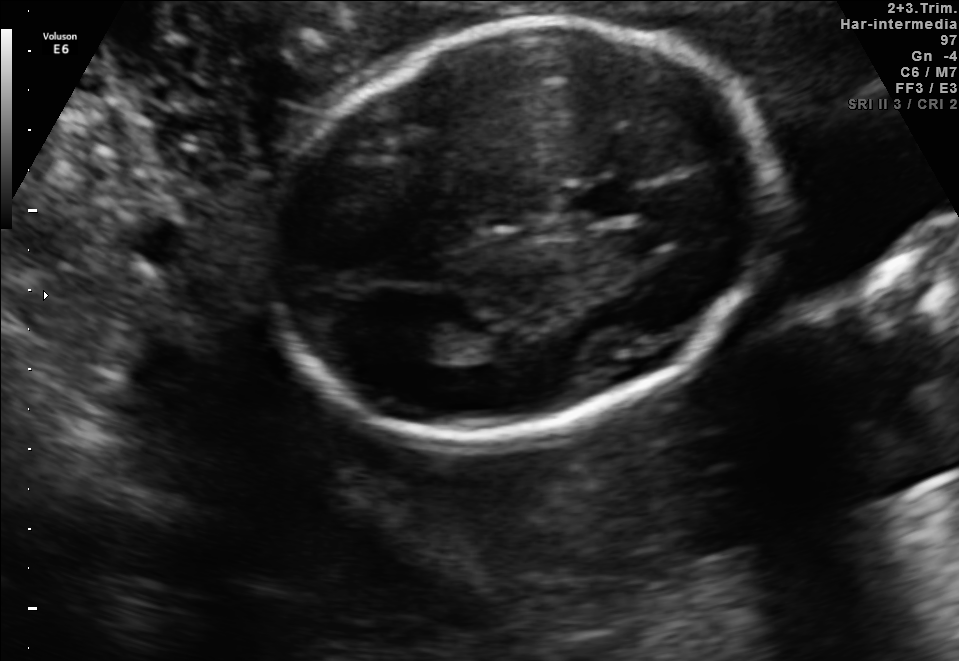
In this fetal brain, trans-thalamic plane, give bounding boxes for the head outline, cavum septum pellucidum (CSP), and lateral ventricle (LV), where visible.

Head: [272,23,767,438]
CSP: [568,176,640,226]
Lateral ventricle: [393,323,458,361]